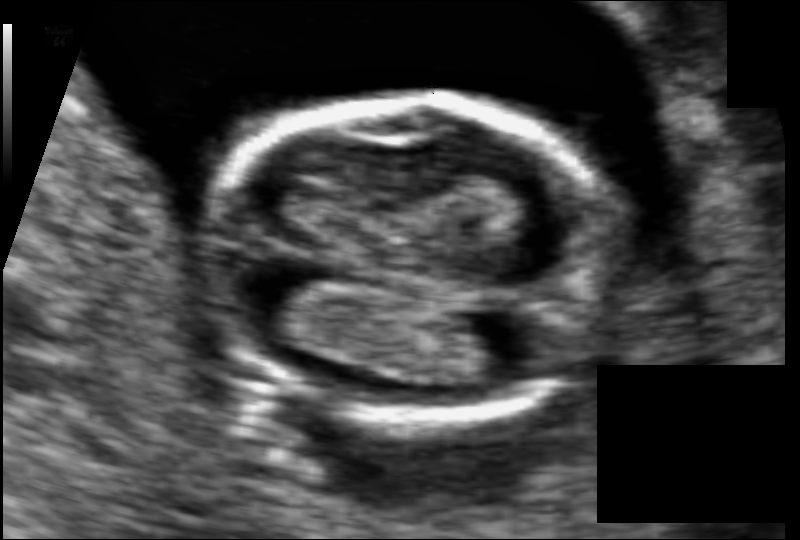
Fetal head ultrasound. Image width: 59.9 mm. Locate the fetal head.

Head: [209,97,630,418]